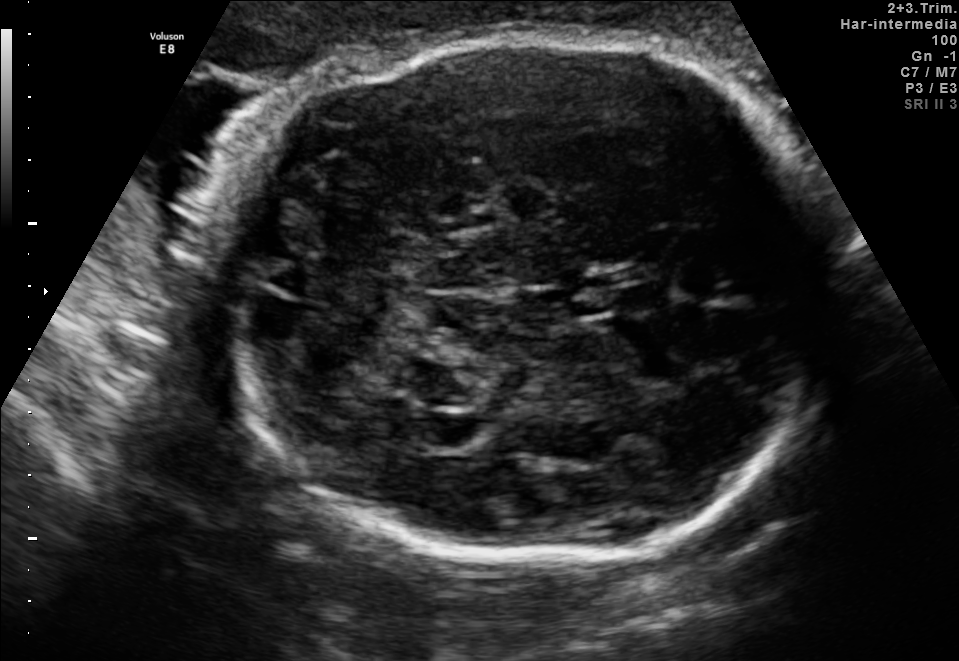
Fetal brain, trans-cerebellum plane. Give [x1,y1,x2,y2] bounding boxes for each visible structure among: fetal head, CSP, LV.

Head: [231,37,834,568]